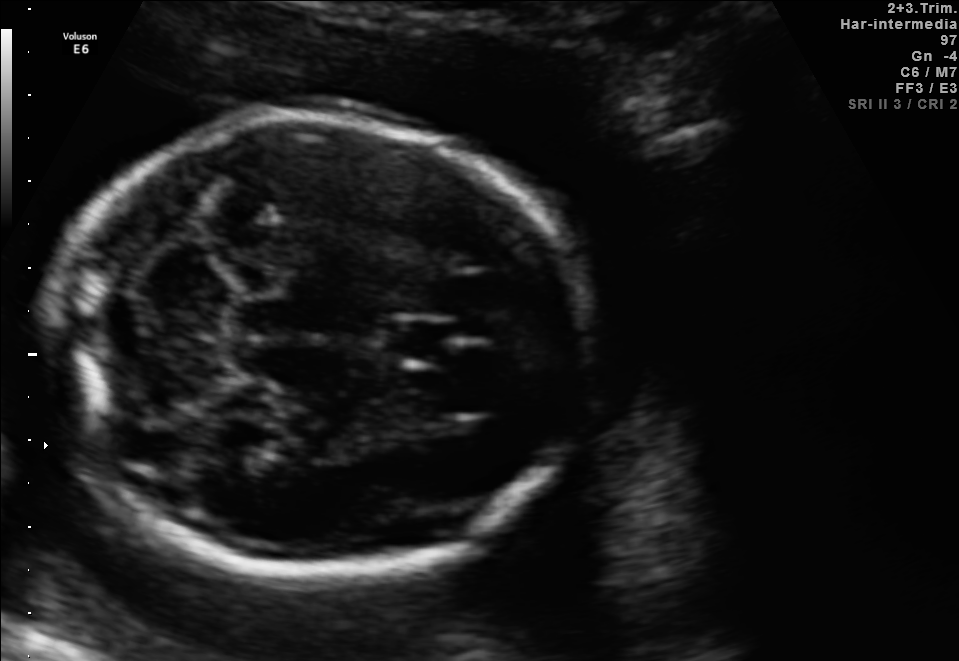
Fetal brain, trans-cerebellum plane. Where is the fetal head?

Head bounding box: [56,115,589,584]